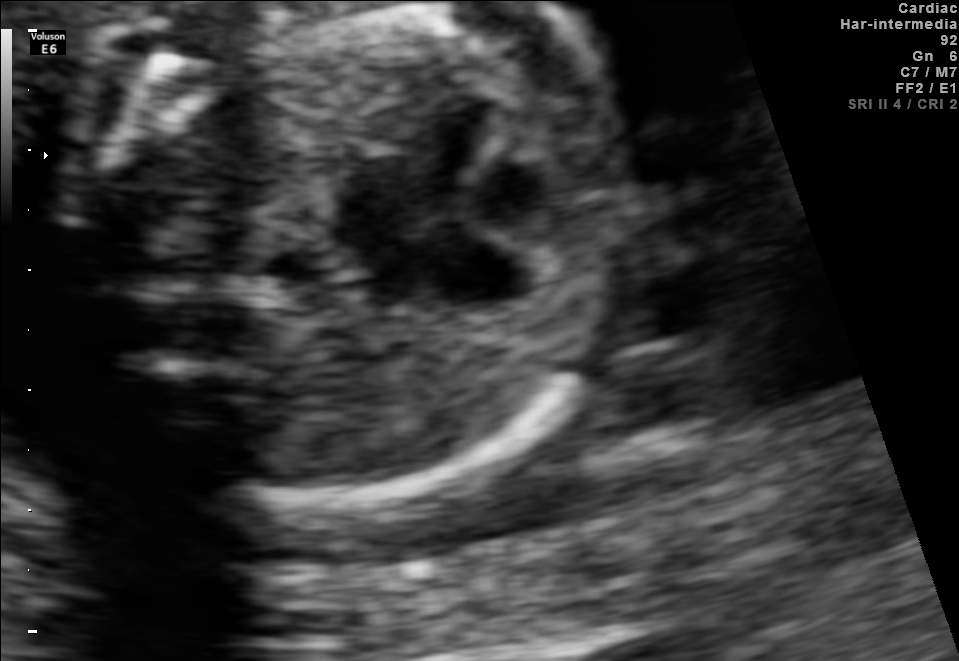
Identify the standard plane in this ultrasound image: fetal abdomen, fetal brain, fetal femur, fetal thorax, maternal cervix, or other. If it's fetal brain and one of the three standard brain planes (trans-thalamic, trans-cerebellum, trans-ventricular), name which.

Fetal thorax